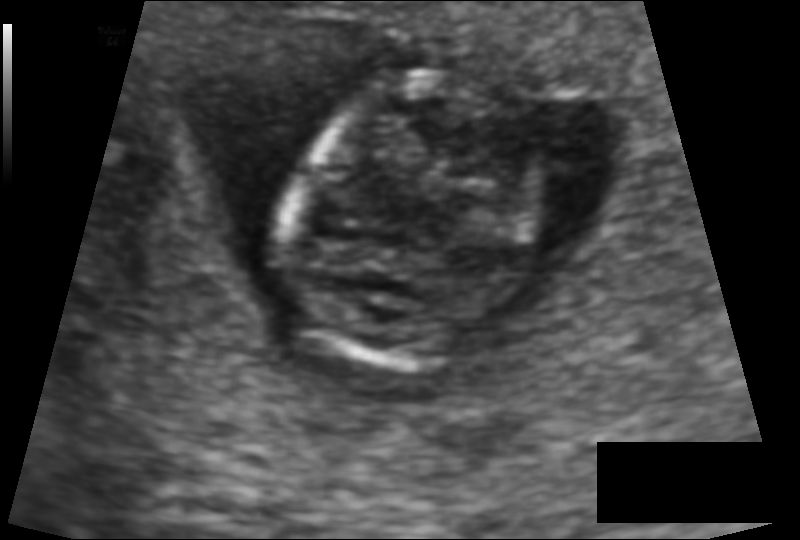
In this fetal head ultrasound, give bounding boxes for the head outline, cavum septum pellucidum (CSP), and lateral ventricle (LV), where visible. Image width: 72.8 mm.

Head: [285,73,531,368]